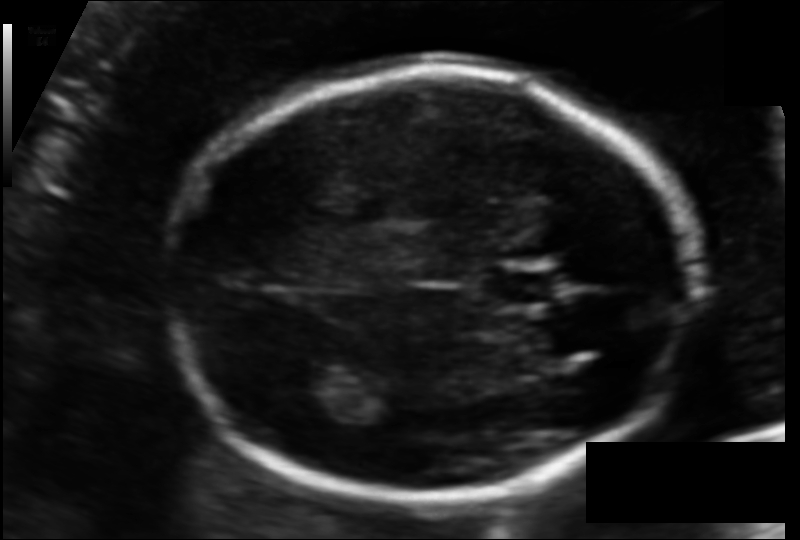
In this fetal head ultrasound, give the bounding box of the cavum septum pellucidum. Image width: 86.2 mm.

[489,268,561,306]